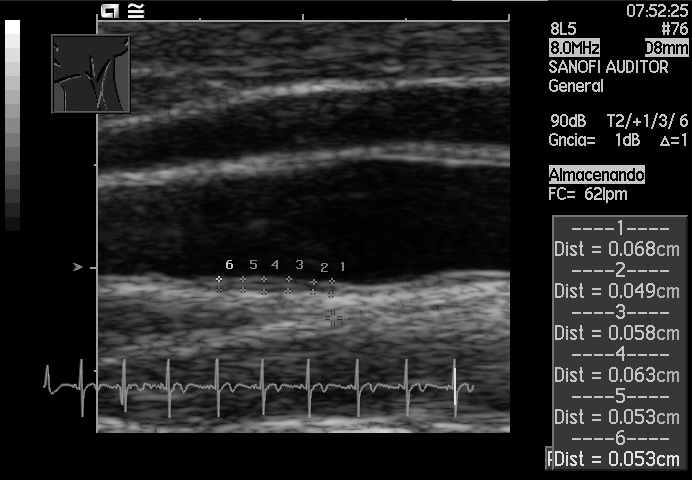
Which standard ultrasound plane is shown: fetal abdomen, fetal brain, fetal femur, fetal thorax, maternal cervix, or other? If it's fetal brain and one of the three standard brain planes (trans-thalamic, trans-cerebellum, trans-ventricular), name which.

Other